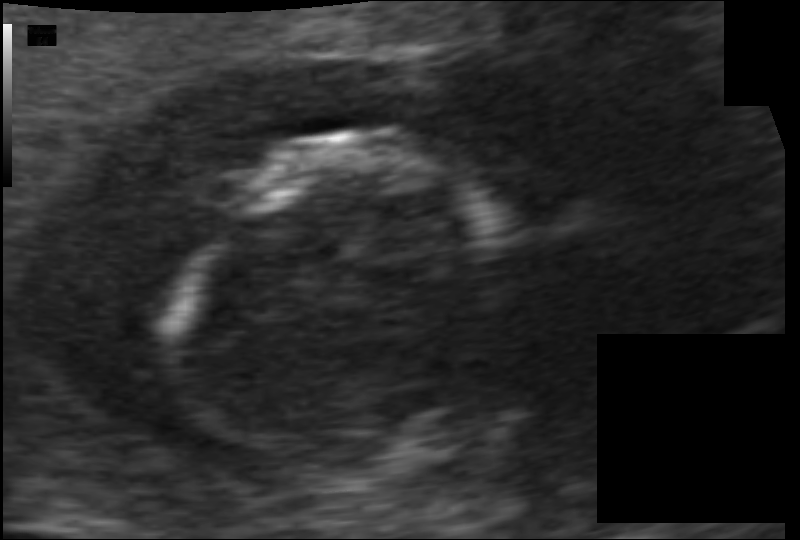
Estimate the fetal head circumference from this 2D ultrasound. Image width: 55.9 mm.

Head circumference: 77.8 mm.